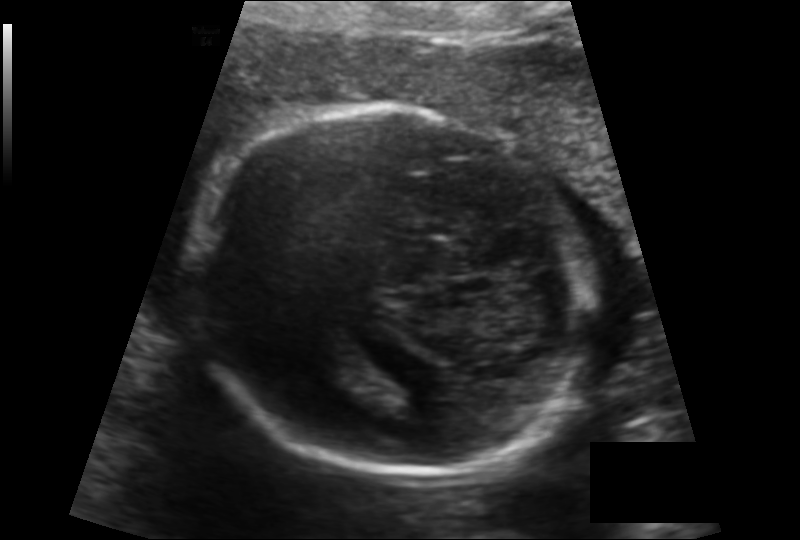
Fetal head ultrasound. Image width: 113.4 mm. Give [x1,y1,x2,y2] bounding boxes for each visible structure among: fetal head, CSP, LV.

Head: [189,106,593,473]